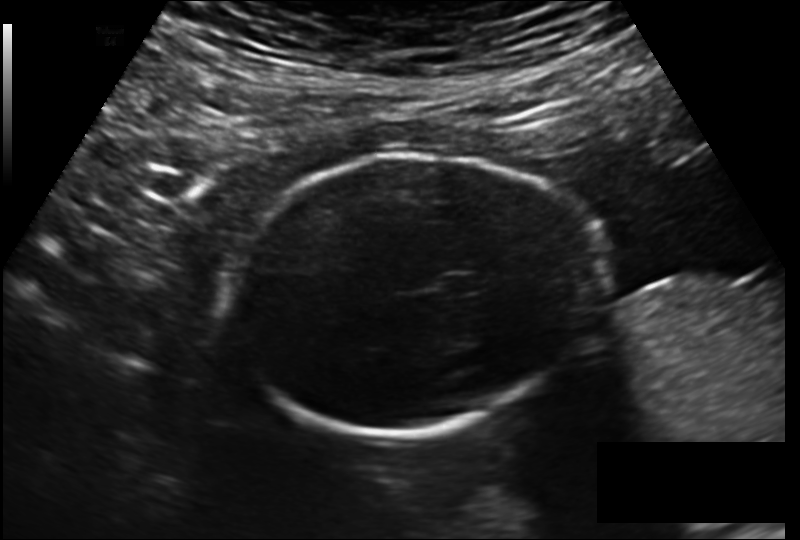
Fetal head ultrasound. Image width: 142.1 mm. Locate the cavum septum pellucidum.

CSP: [441,272,478,295]